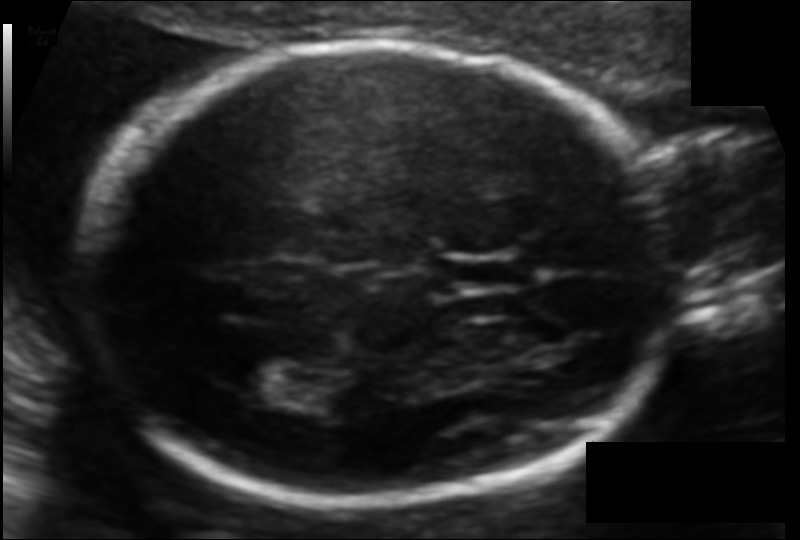
In this fetal head ultrasound, give the bounding box of the fetal head. Image width: 83.2 mm.

[82,42,685,502]